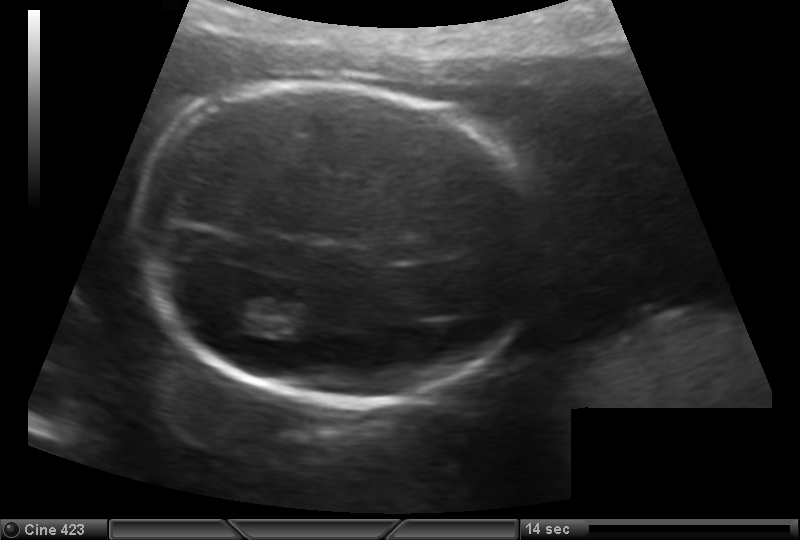
What is the fetal head circumference? Image width is 117.9 mm.

177.4 mm